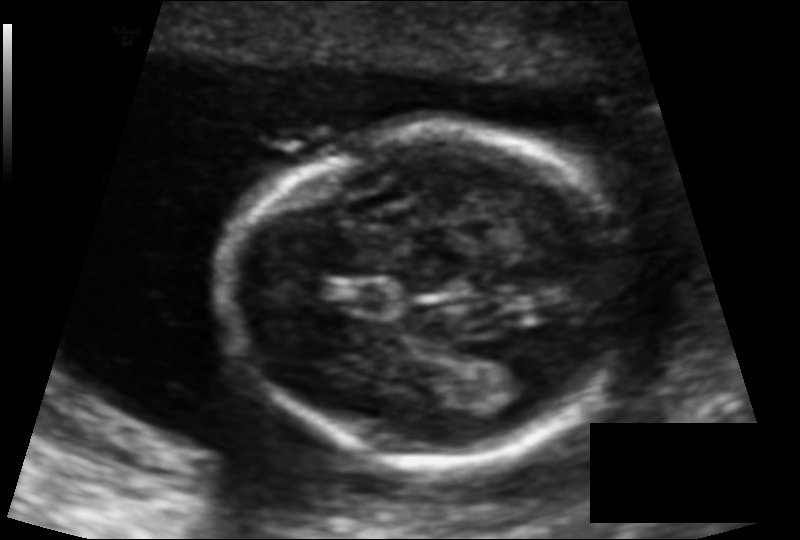
Estimate the fetal head circumference from this 2D ultrasound. Image width: 81.7 mm.

Head circumference: 121.3 mm.